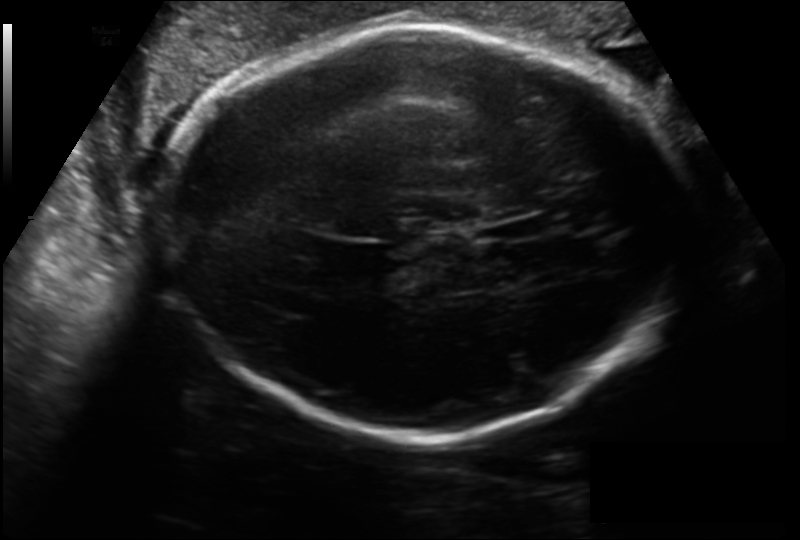
Fetal head ultrasound. Image width: 158.9 mm. Locate the fetal head and, if visible, the cavum septum pellucidum (CSP) and lateral ventricle (LV). Give bounding boxes as [x1,y1,x2,y2].

Head: [168,26,681,440]